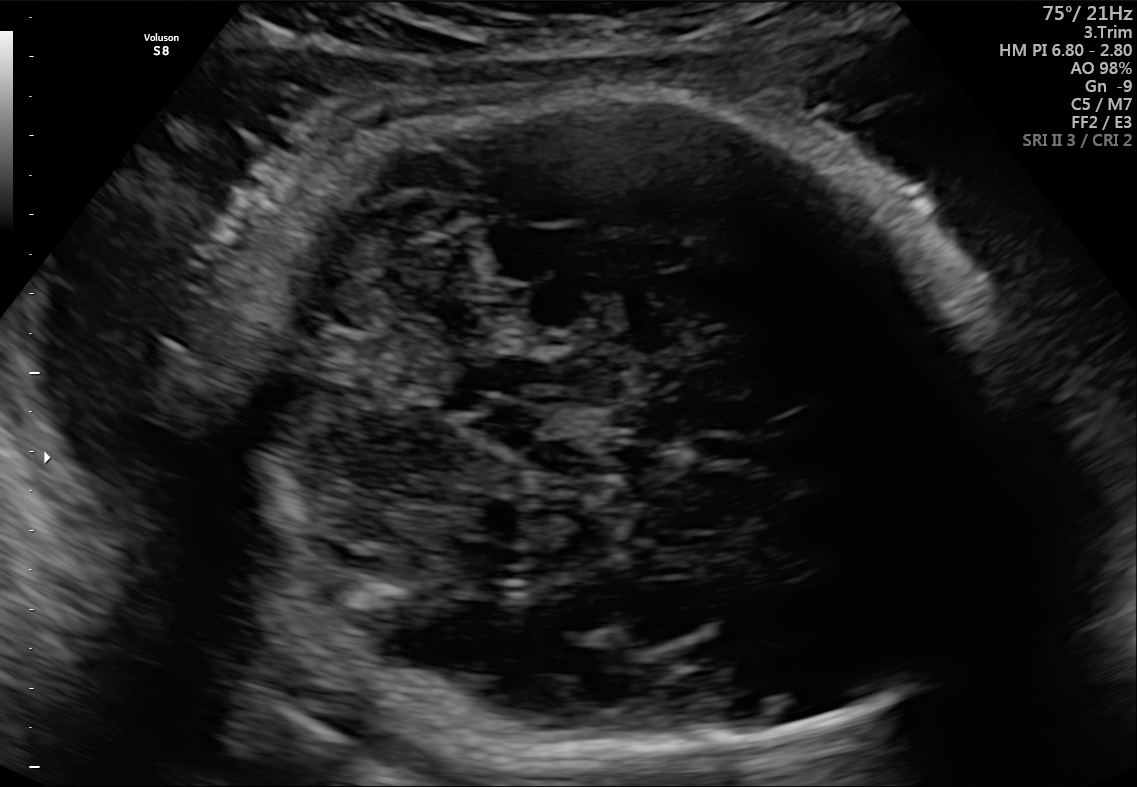
In this fetal brain, trans-cerebellum plane, give the bounding box of the fetal head.

[199,85,1014,762]